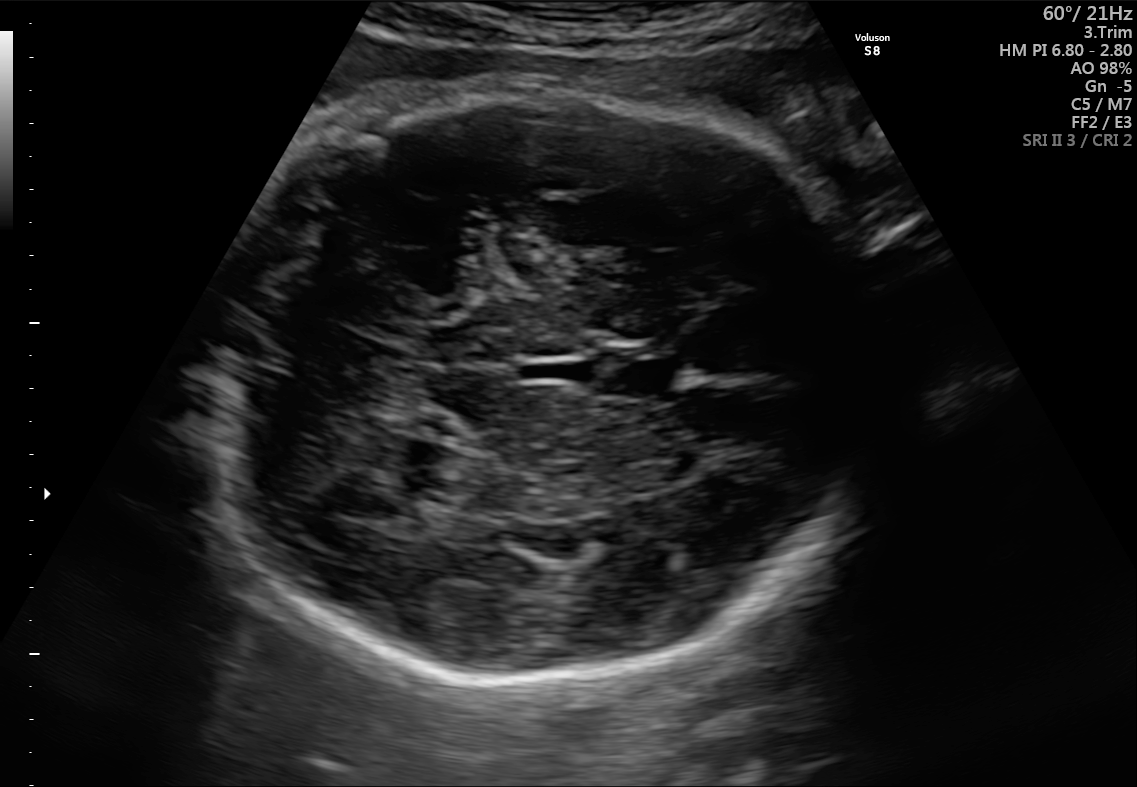
Fetal brain, trans-cerebellum plane. Locate the fetal head.

Head: [207,89,877,681]